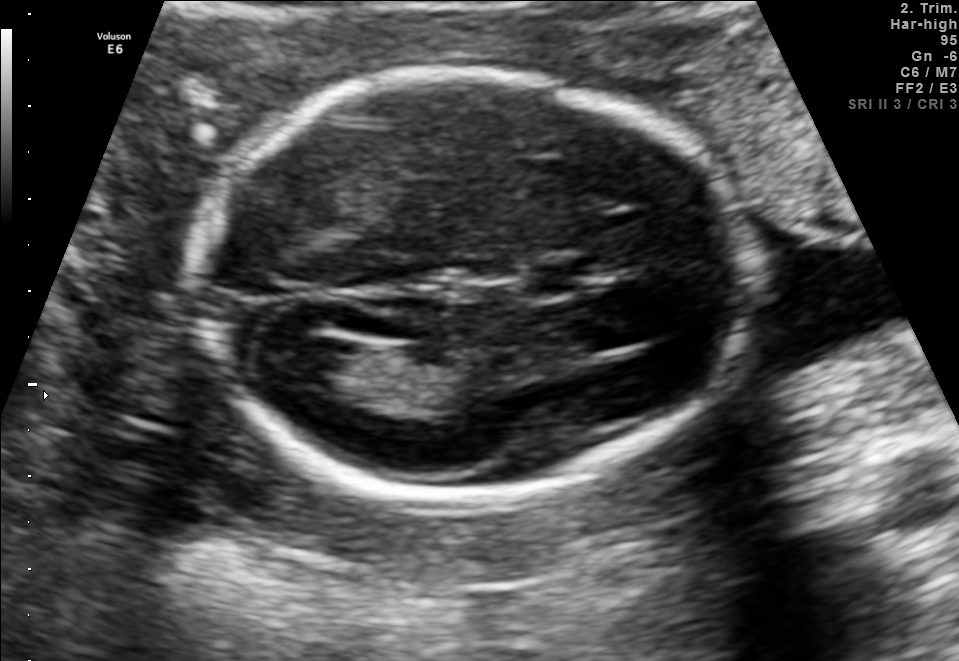
In this fetal brain, trans-ventricular plane, give the bounding box of the fetal head.

[179,61,772,518]